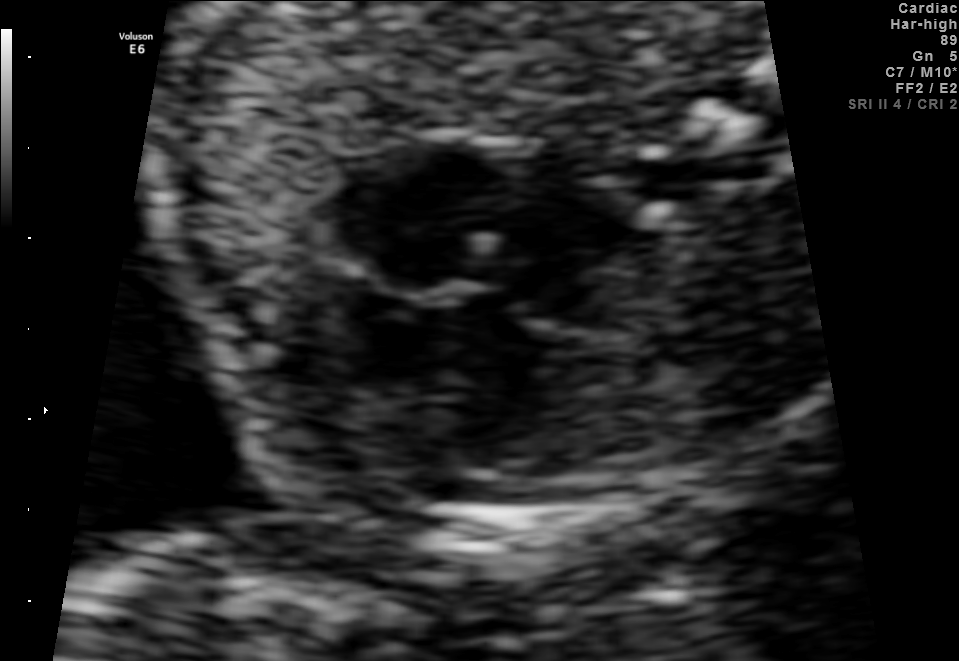
This is a 2D ultrasound frame. Does it show fetal abdomen, fetal brain, fetal femur, fetal thorax, maternal cervix, or other? If it's fetal brain and one of the three standard brain planes (trans-thalamic, trans-cerebellum, trans-ventricular), name which.

Fetal thorax